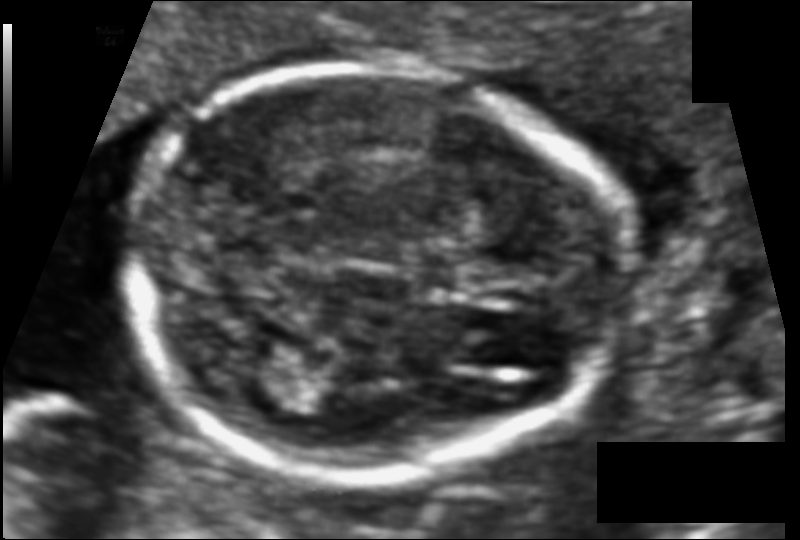
From this fetal ultrasound, estimate the head circumference (image width 65.0 mm).

Head circumference: 122.0 mm.